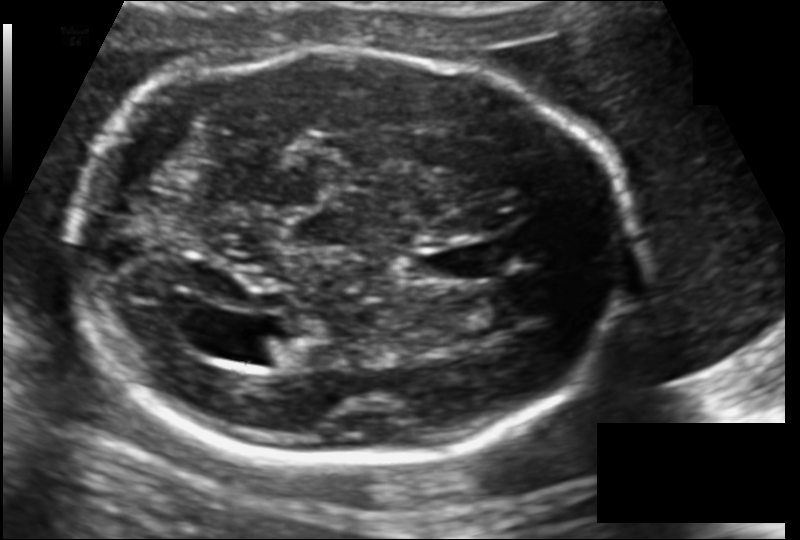
Estimate the fetal head circumference from this 2D ultrasound.

Head circumference: 218.7 mm (image width 110.0 mm).